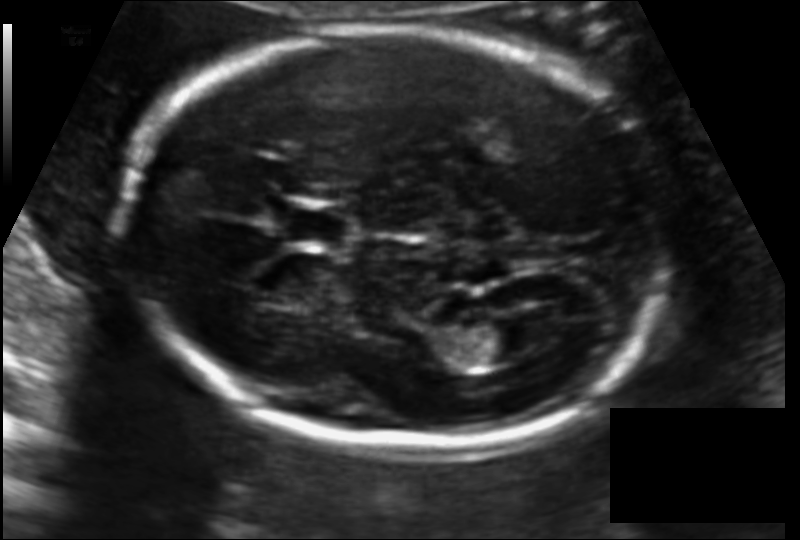
In this fetal head ultrasound, give the bounding box of the fetal head. Image width: 95.2 mm.

[123,28,673,447]